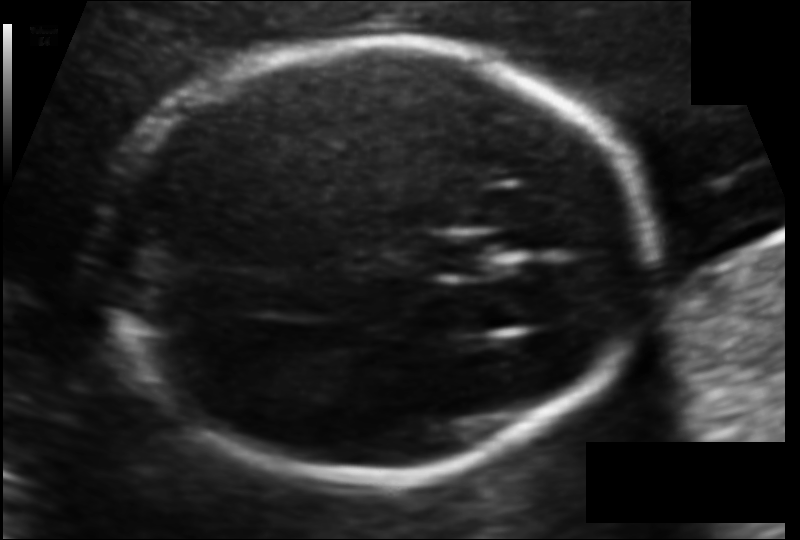
Fetal head ultrasound. Image width: 83.5 mm. Where is the fetal head?

Head bounding box: [105,41,650,480]